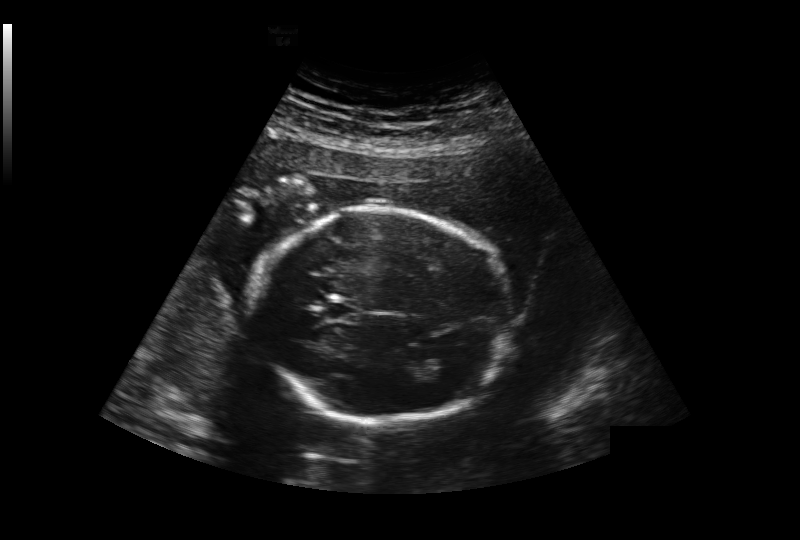
In this fetal head ultrasound, give the bounding box of the fetal head. Image width: 191.2 mm.

[252,208,511,421]